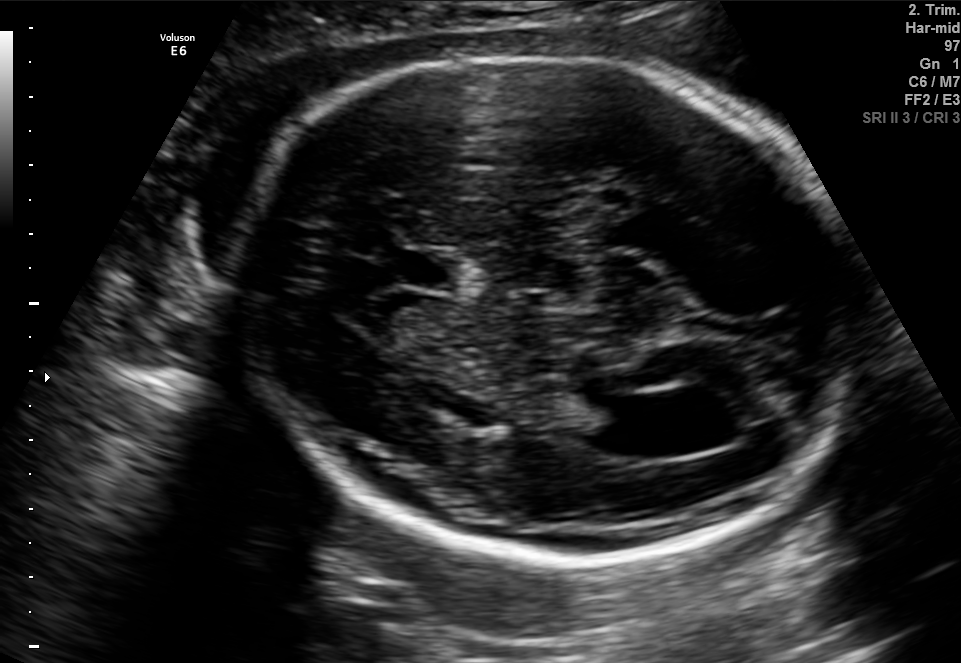
Fetal brain, trans-ventricular plane. Locate the fetal head.

Head: [221,46,862,563]